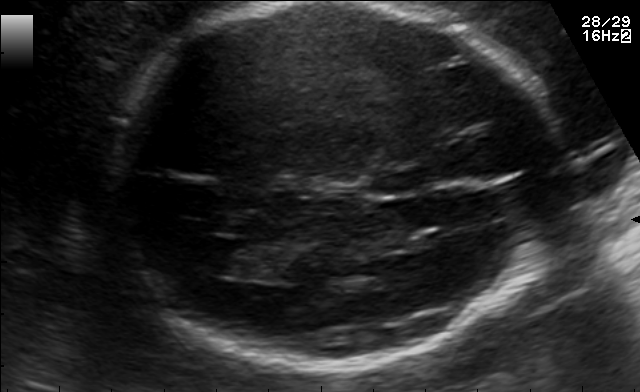
In this fetal brain, trans-ventricular plane, give bounding boxes for the head outline, cavum septum pellucidum (CSP), and lateral ventricle (LV), where visible.

Head: [89,2,581,378]
CSP: [371,168,425,198]
Lateral ventricle: [181,235,253,277]